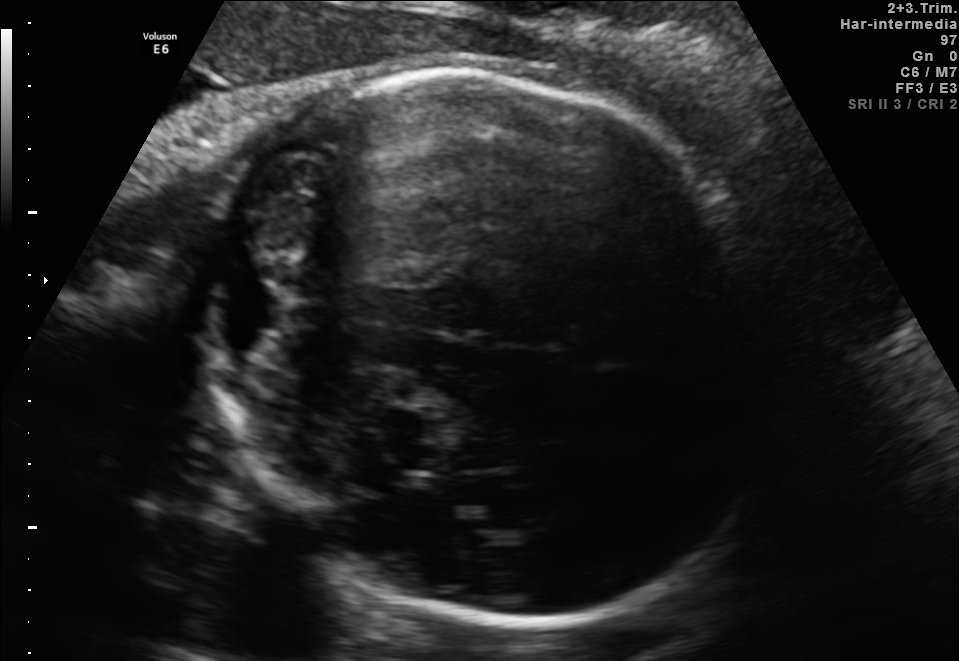
Fetal brain, trans-cerebellum plane. Locate the fetal head.

Head: [209,73,772,626]